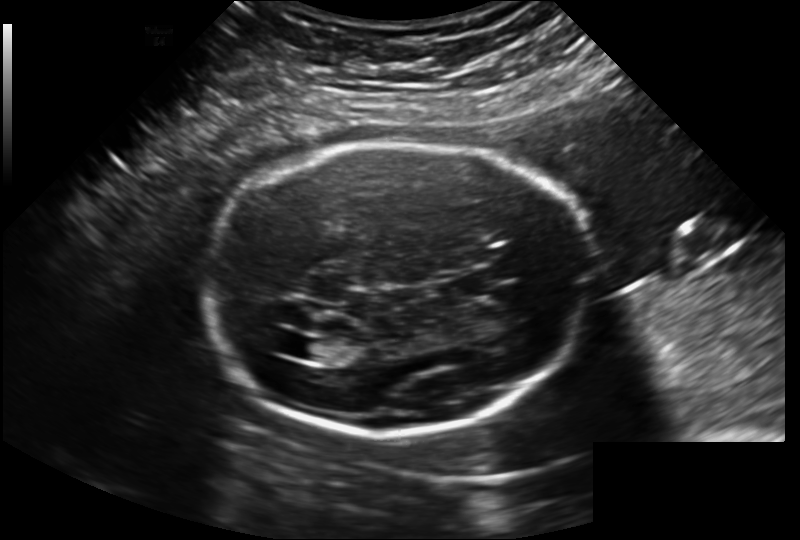
Fetal head ultrasound. Image width: 161.6 mm. Locate the fetal head.

Head: [205,141,585,433]